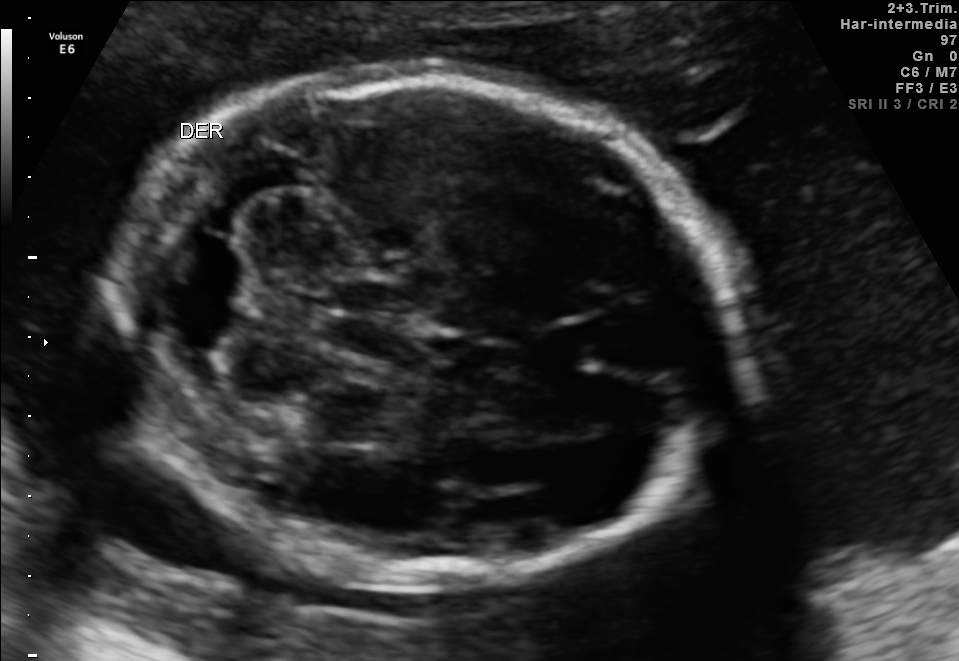
Fetal brain, trans-cerebellum plane. Locate the fetal head.

Head: [115,73,734,578]